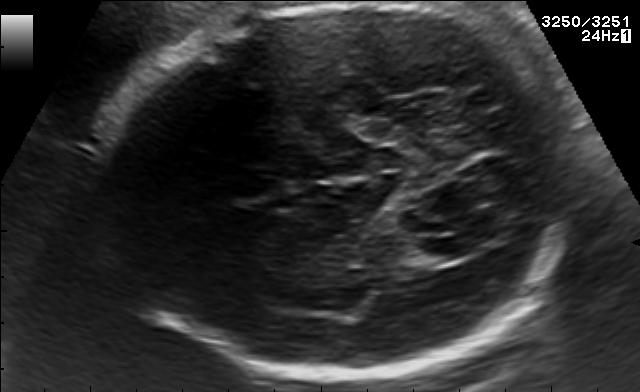
In this fetal brain, trans-thalamic plane, give the bounding box of the fetal head.

[109,3,573,381]